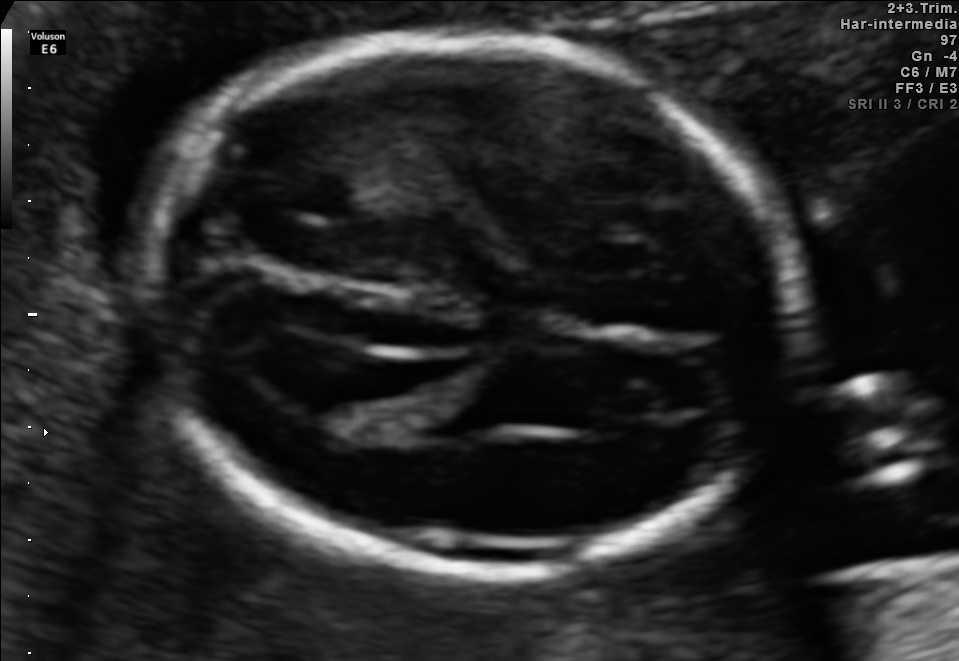
Fetal brain, trans-ventricular plane. Give [x1,y1,x2,y2] bounding boxes for each visible structure among: fetal head, CSP, LV.

Head: [134,27,821,590]